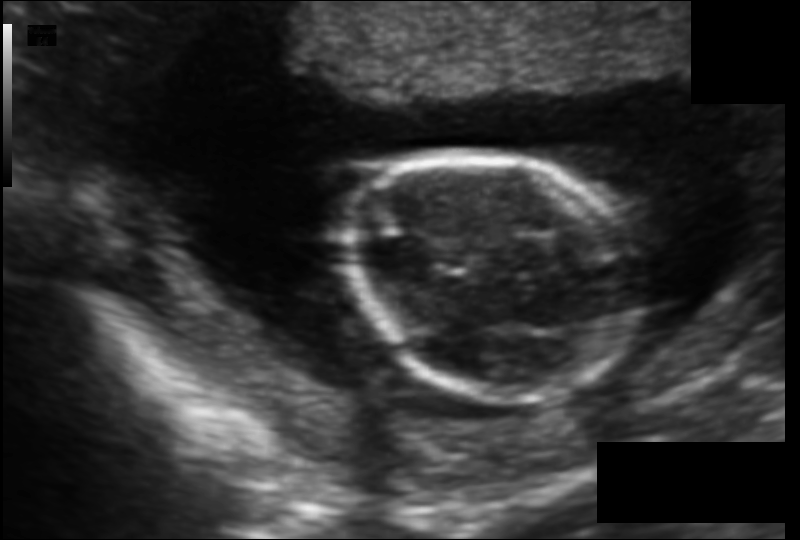
Measure the fetal head circumference shown in this ultrasound image. Image width: 92.1 mm.

Head circumference: 99.4 mm.